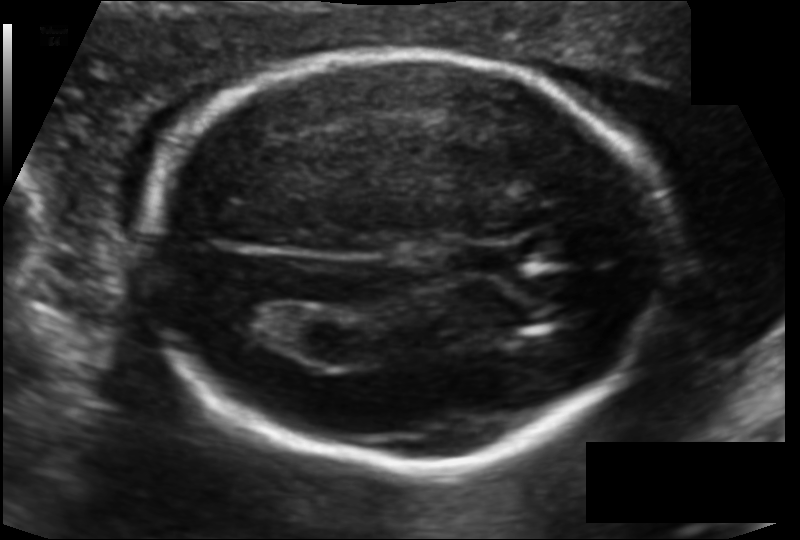
Estimate the fetal head circumference from this 2D ultrasound.

Head circumference: 174.2 mm (image width 91.7 mm).